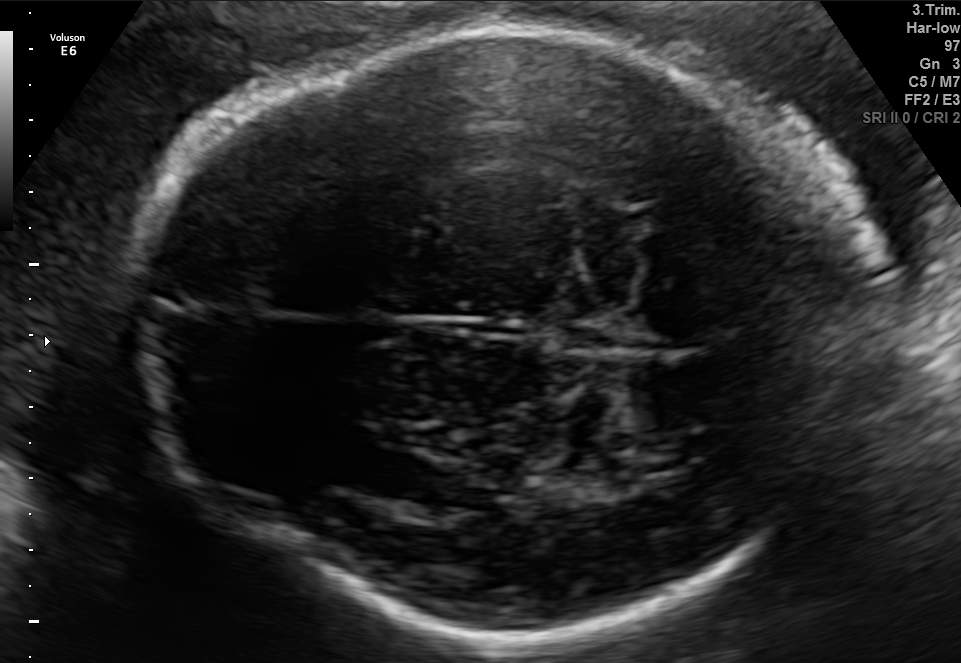
Fetal brain, trans-ventricular plane. Locate the fetal head.

Head: [136,32,883,641]